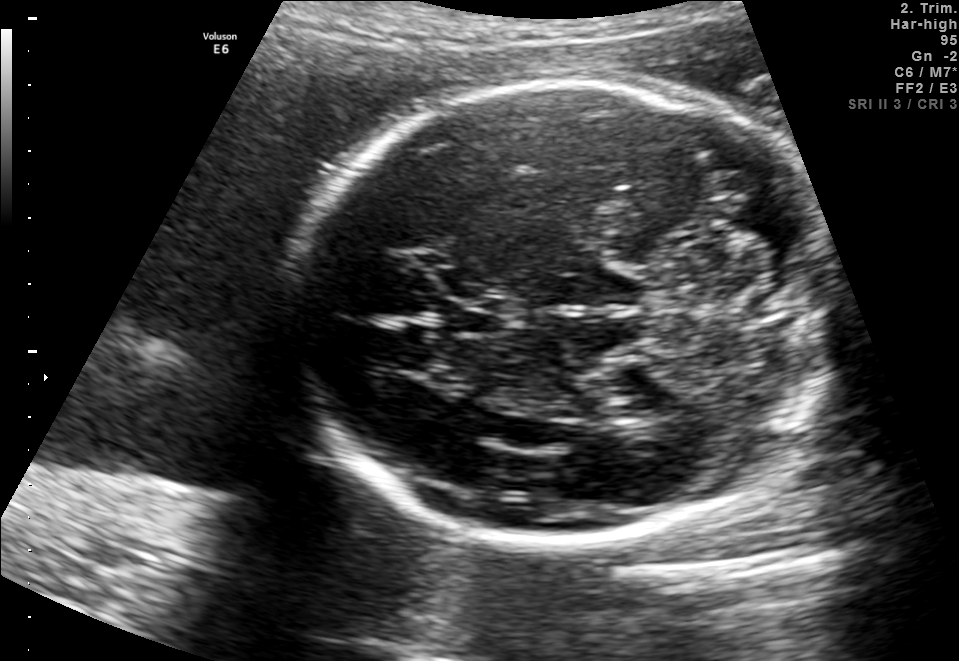
In this fetal brain, trans-cerebellum plane, give the bounding box of the cavum septum pellucidum.

[447,298,508,335]